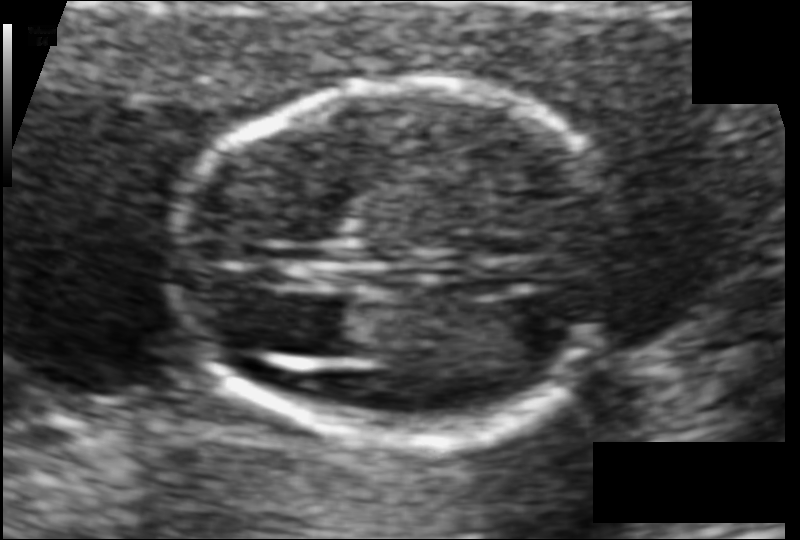
Fetal head ultrasound. Image width: 61.4 mm. Locate the fetal head.

Head: [175,86,620,436]